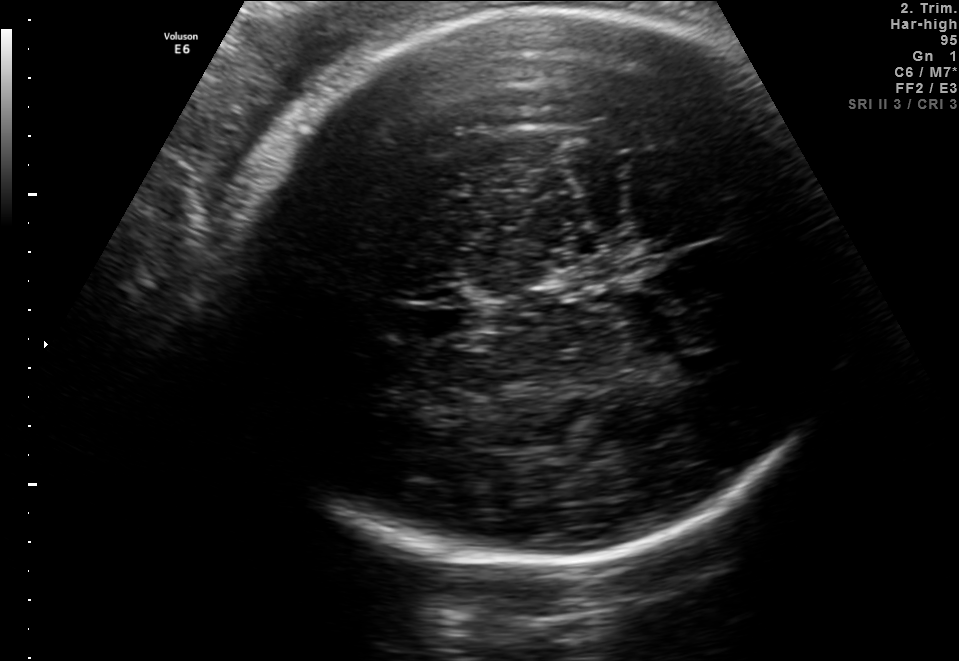
Fetal brain, trans-thalamic plane. Where is the fetal head?

Head bounding box: [234,6,845,563]